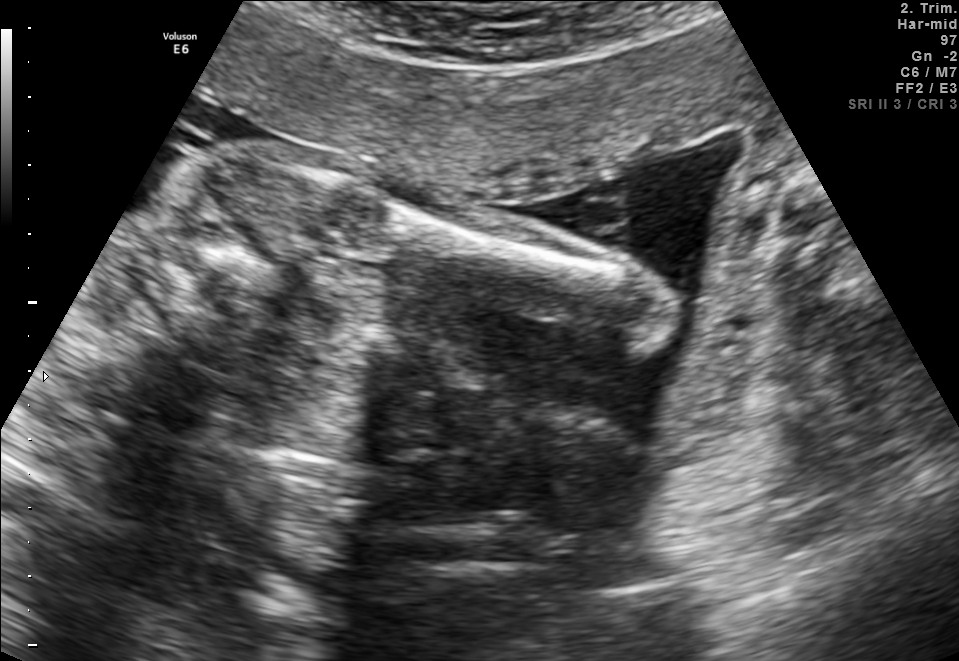
Which standard ultrasound plane is shown: fetal abdomen, fetal brain, fetal femur, fetal thorax, maternal cervix, or other? If it's fetal brain and one of the three standard brain planes (trans-thalamic, trans-cerebellum, trans-ventricular), name which.

Fetal femur